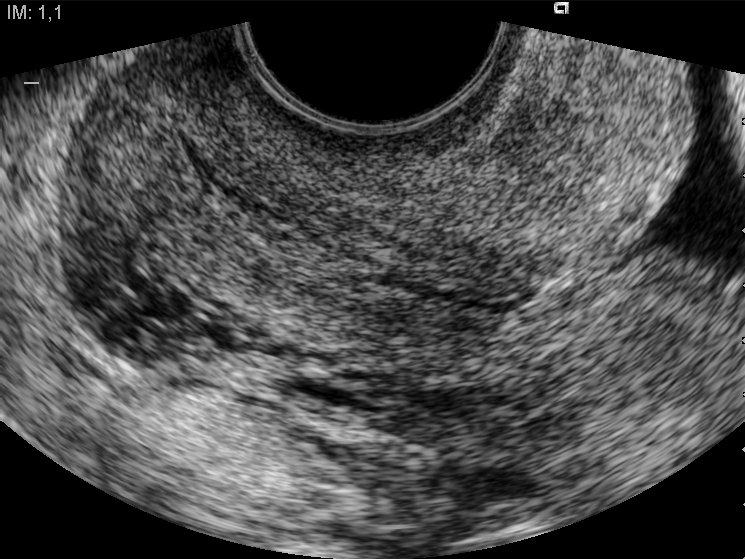
Identify the standard plane in this ultrasound image: fetal abdomen, fetal brain, fetal femur, fetal thorax, maternal cervix, or other. If it's fetal brain and one of the three standard brain planes (trans-thalamic, trans-cerebellum, trans-ventricular), name which.

Maternal cervix